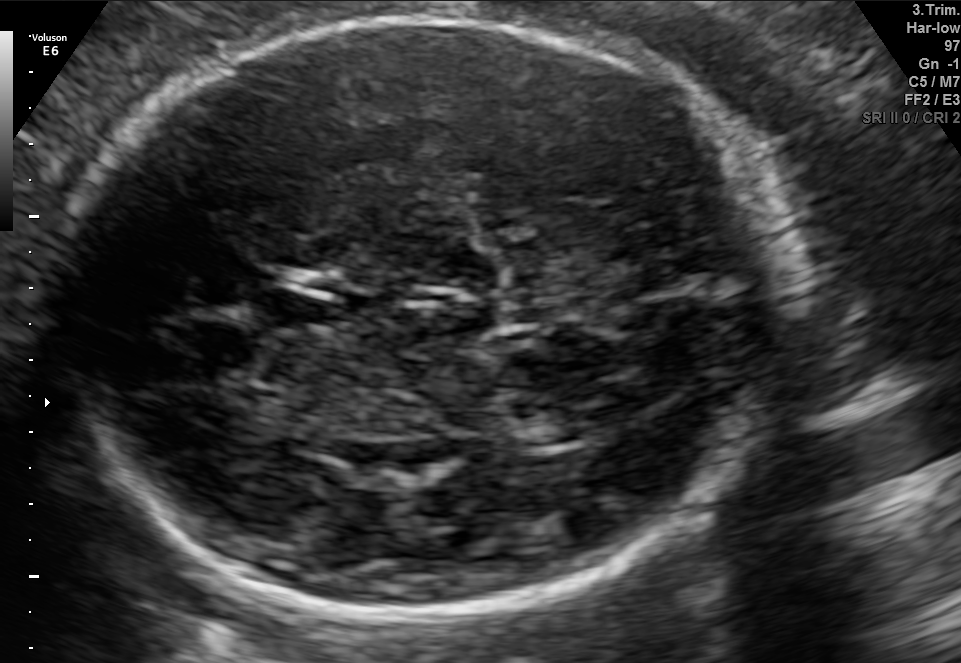
In this fetal brain, trans-thalamic plane, give bounding boxes for the head outline, cavum septum pellucidum (CSP), and lateral ventricle (LV), where visible.

Head: [43,11,798,620]
CSP: [251,283,335,336]